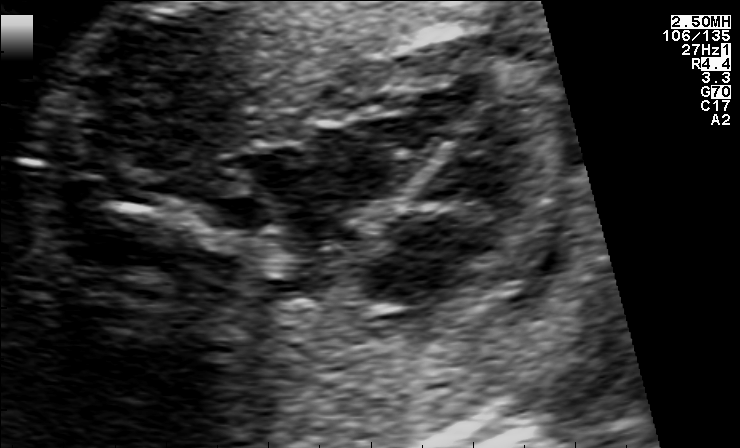
Which standard ultrasound plane is shown: fetal abdomen, fetal brain, fetal femur, fetal thorax, maternal cervix, or other? If it's fetal brain and one of the three standard brain planes (trans-thalamic, trans-cerebellum, trans-ventricular), name which.

Fetal thorax